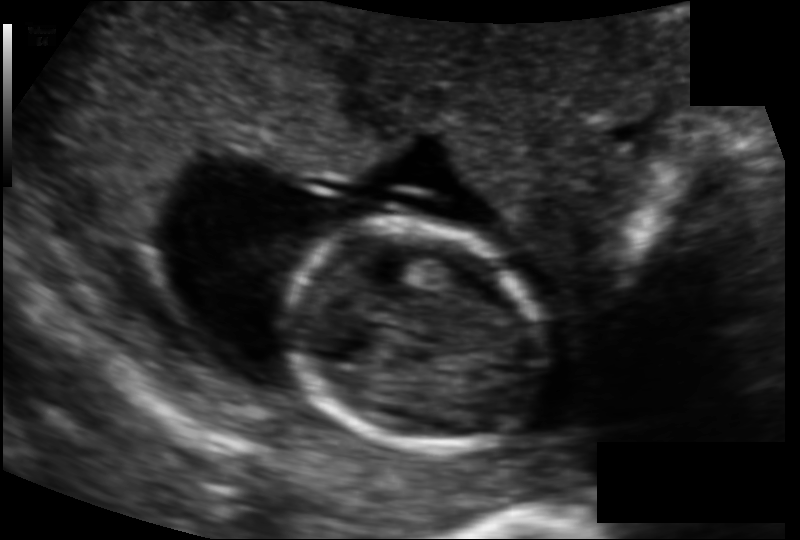
Fetal head ultrasound. Image width: 91.0 mm. Where is the fetal head?

Head bounding box: [288,221,547,449]